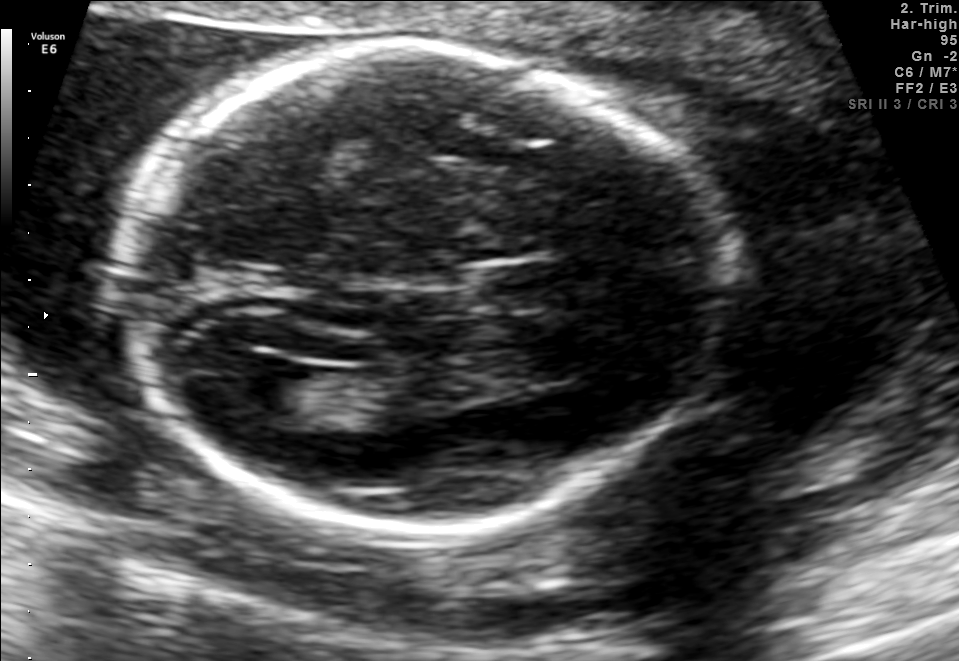
In this fetal brain, trans-ventricular plane, give the bounding box of the lateral ventricle.

[221,359,313,418]